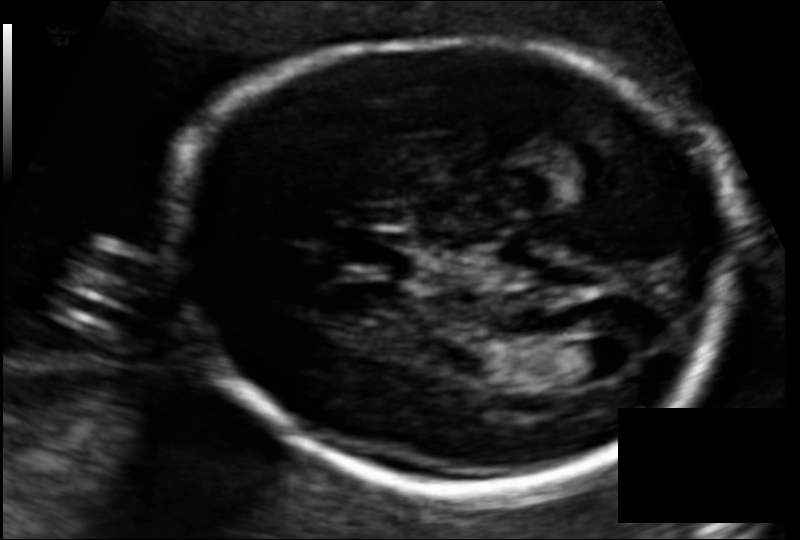
Fetal head ultrasound. Image width: 86.4 mm. Locate the fetal head.

Head: [164,40,729,487]